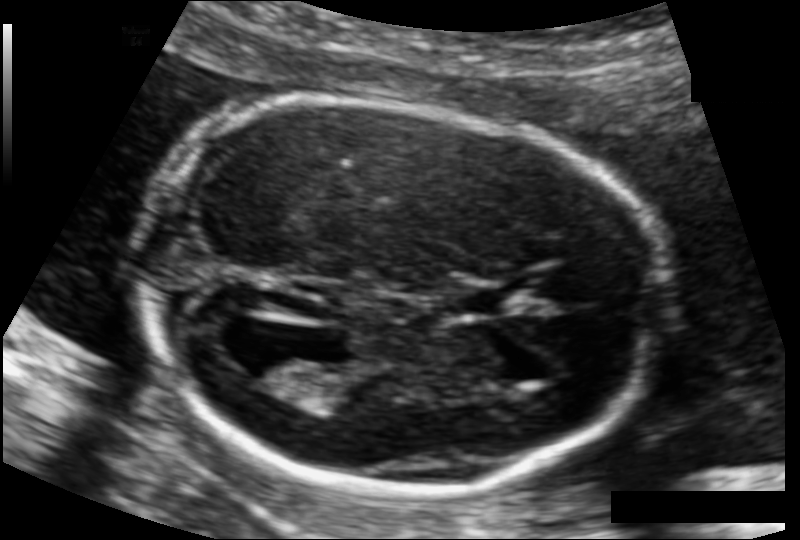
Fetal head ultrasound. Image width: 85.7 mm. Where is the cavum septum pellucidum?

CSP bounding box: [455,287,512,313]